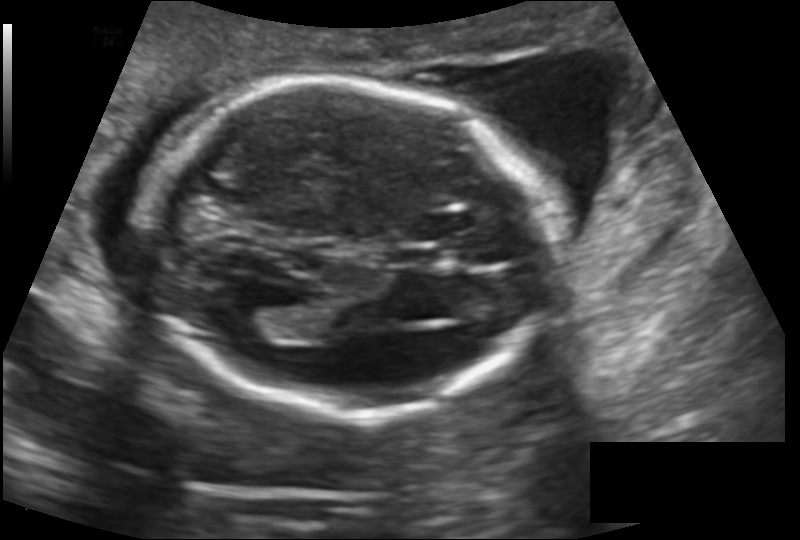
Fetal head ultrasound. Image width: 116.4 mm. Locate the fetal head.

Head: [143,80,553,417]